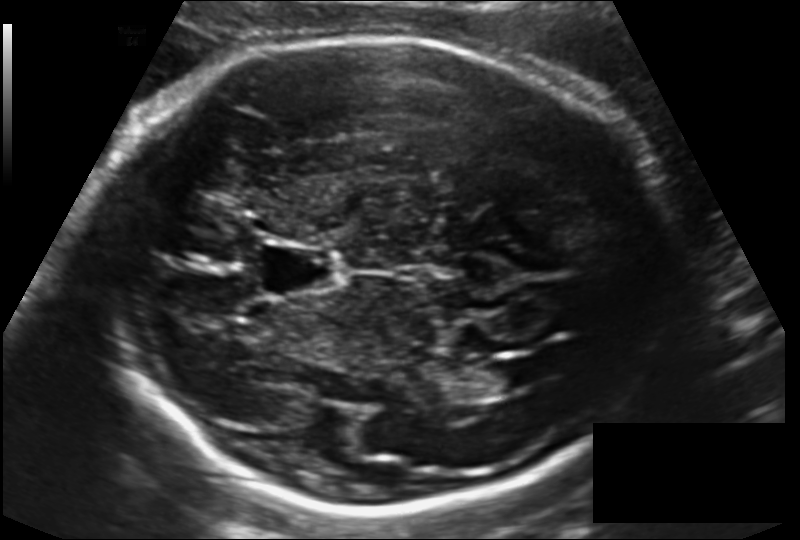
Fetal head ultrasound. Image width: 123.9 mm. Locate the cavum septum pellucidum.

CSP: [259,245,341,294]